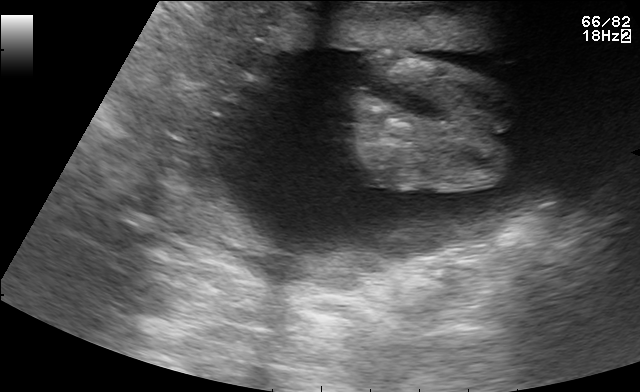
Classify this ultrasound image as one of these — fetal abdomen, fetal brain, fetal femur, fetal thorax, maternal cervix, or other. If it's fetal brain and one of the three standard brain planes (trans-thalamic, trans-cerebellum, trans-ventricular), name which.

Other